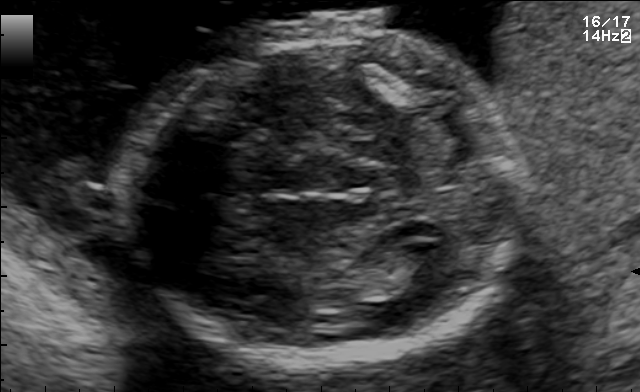
Which standard ultrasound plane is shown: fetal abdomen, fetal brain, fetal femur, fetal thorax, maternal cervix, or other? If it's fetal brain and one of the three standard brain planes (trans-thalamic, trans-cerebellum, trans-ventricular), name which.

Fetal brain (trans-thalamic plane)